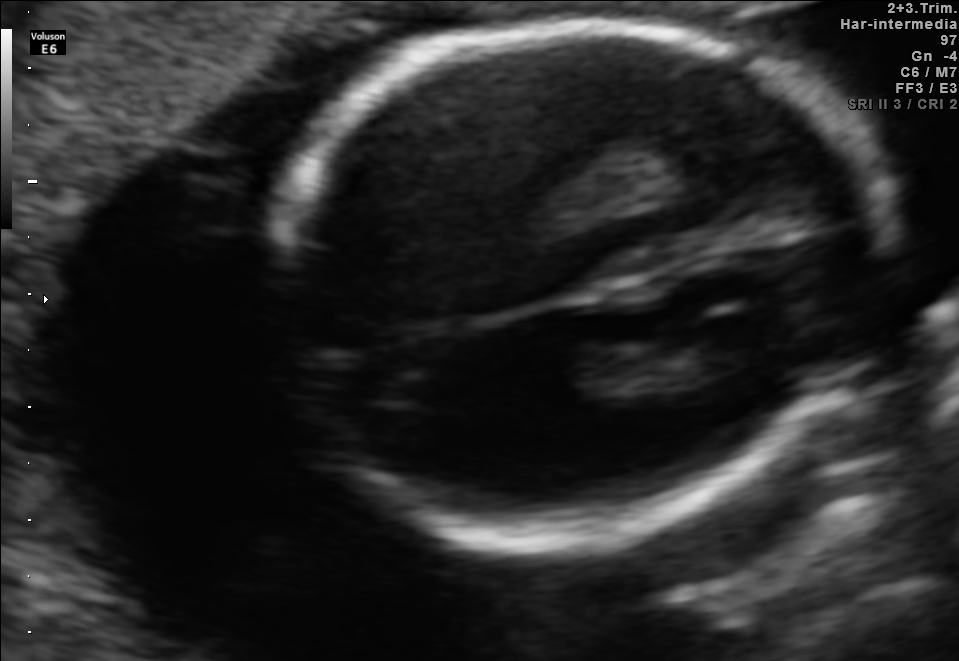
Identify the standard plane in this ultrasound image: fetal abdomen, fetal brain, fetal femur, fetal thorax, maternal cervix, or other. If it's fetal brain and one of the three standard brain planes (trans-thalamic, trans-cerebellum, trans-ventricular), name which.

Fetal brain (trans-thalamic plane)